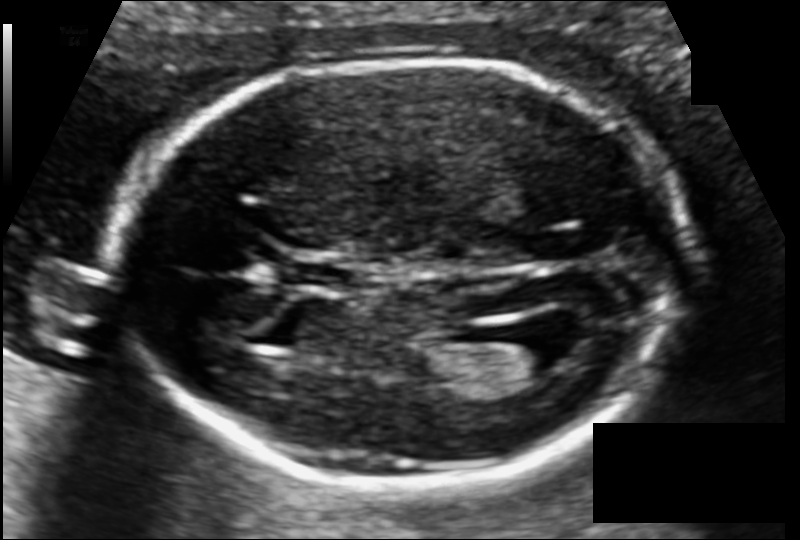
Estimate the fetal head circumference from this 2D ultrasound.

Head circumference: 165.9 mm (image width 82.9 mm).